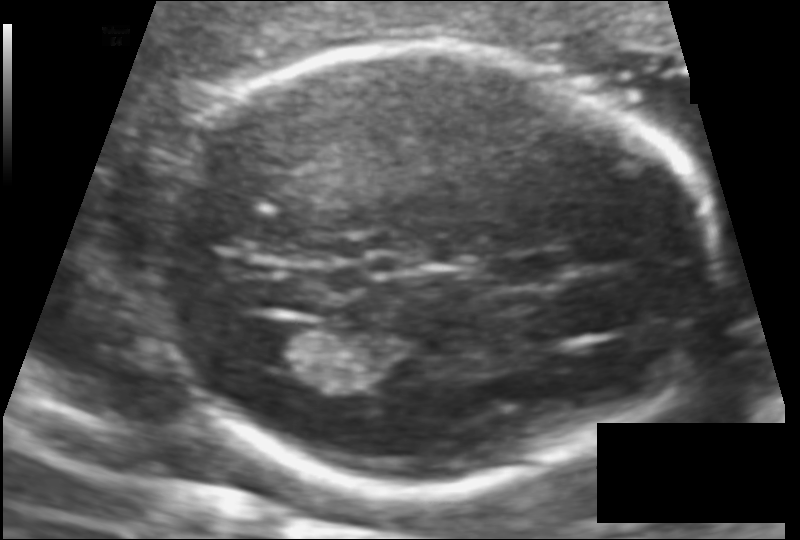
Fetal head ultrasound. Image width: 84.7 mm. Locate the lateral ventricle.

Lateral ventricle: [239,318,324,372]